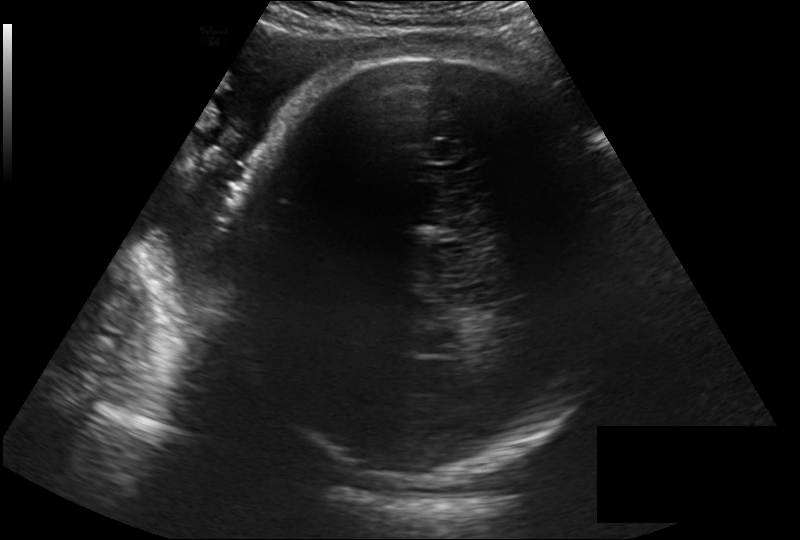
Fetal head ultrasound. Image width: 206.0 mm. Locate the fetal head.

Head: [224,54,625,483]